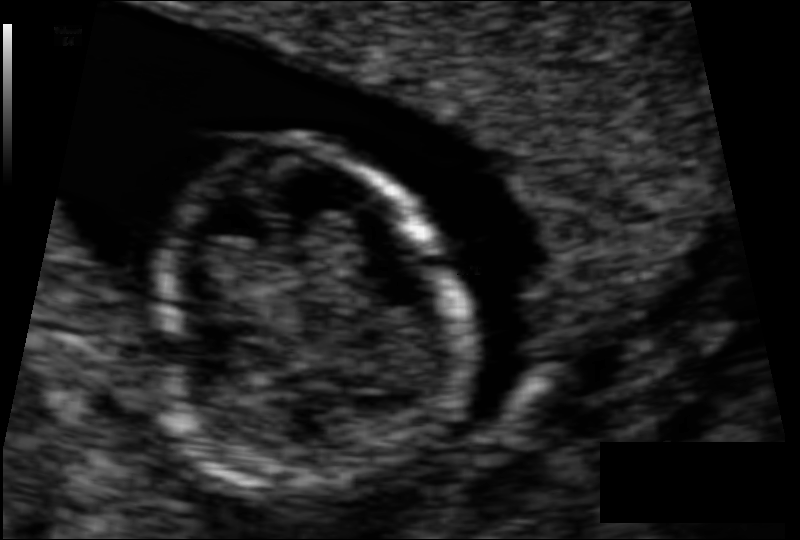
Fetal head ultrasound. Image width: 49.5 mm. Locate the fetal head.

Head: [147,138,458,485]